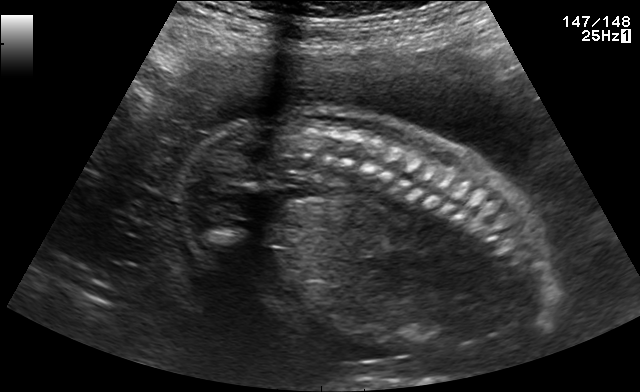
Classify this ultrasound image as one of these — fetal abdomen, fetal brain, fetal femur, fetal thorax, maternal cervix, or other. If it's fetal brain and one of the three standard brain planes (trans-thalamic, trans-cerebellum, trans-ventricular), name which.

Other